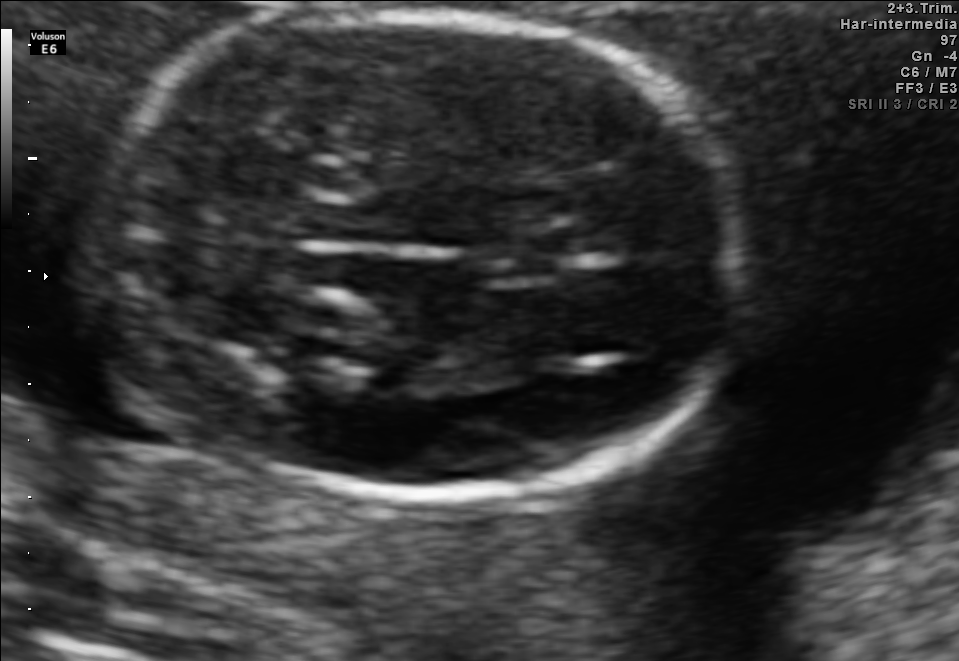
Which standard ultrasound plane is shown: fetal abdomen, fetal brain, fetal femur, fetal thorax, maternal cervix, or other? If it's fetal brain and one of the three standard brain planes (trans-thalamic, trans-cerebellum, trans-ventricular), name which.

Fetal brain (trans-thalamic plane)